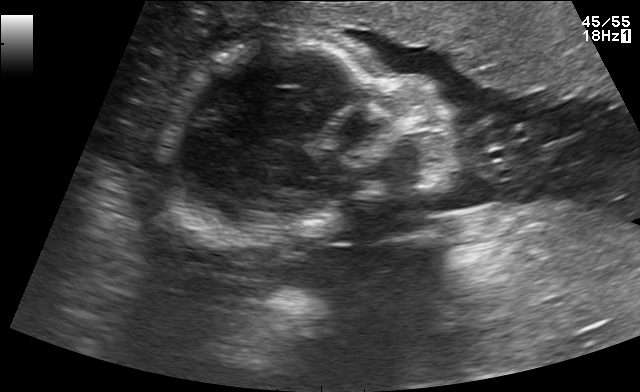
This is a 2D ultrasound frame. Does it show fetal abdomen, fetal brain, fetal femur, fetal thorax, maternal cervix, or other? If it's fetal brain and one of the three standard brain planes (trans-thalamic, trans-cerebellum, trans-ventricular), name which.

Other